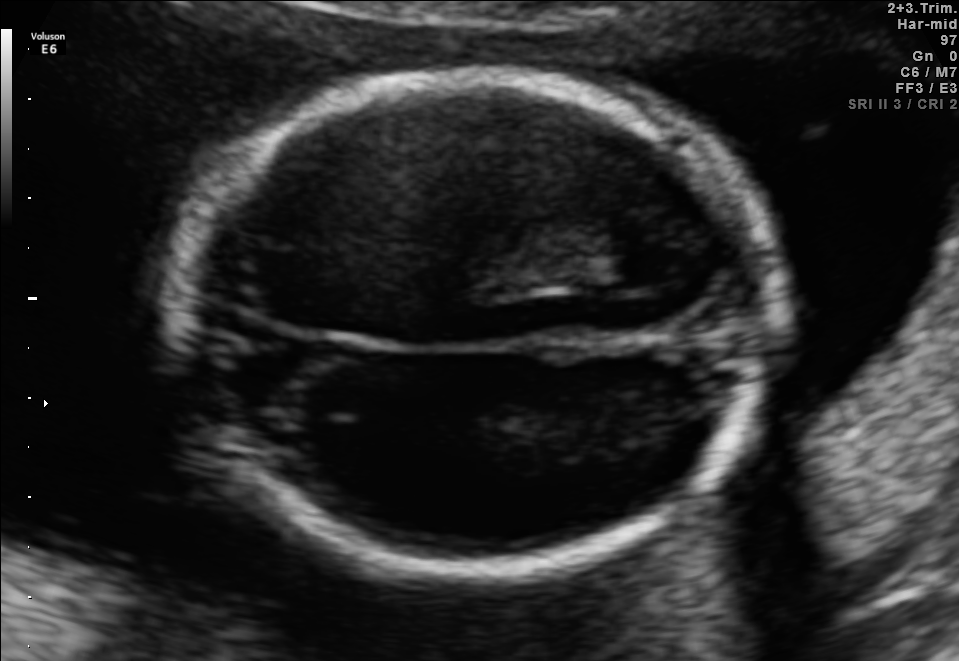
Fetal brain, trans-thalamic plane. Where is the fetal head?

Head bounding box: [172,76,777,569]